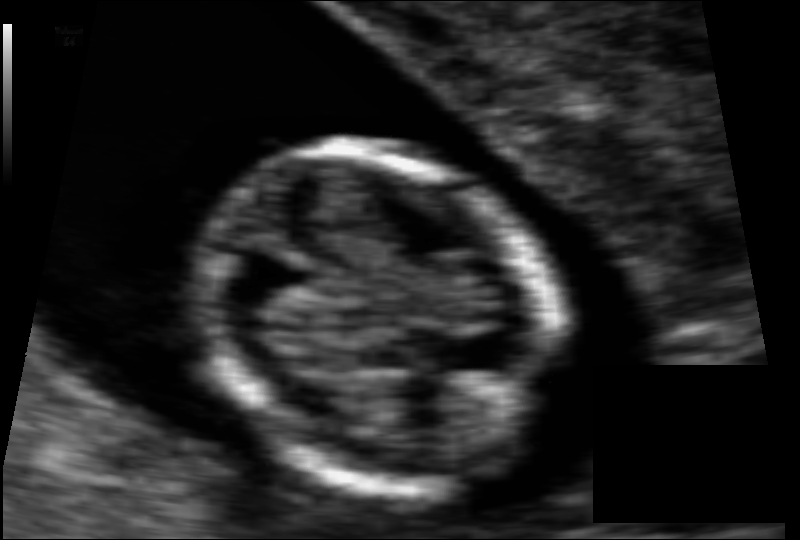
Fetal head ultrasound. Image width: 49.4 mm. Locate the fetal head.

Head: [198,142,561,493]